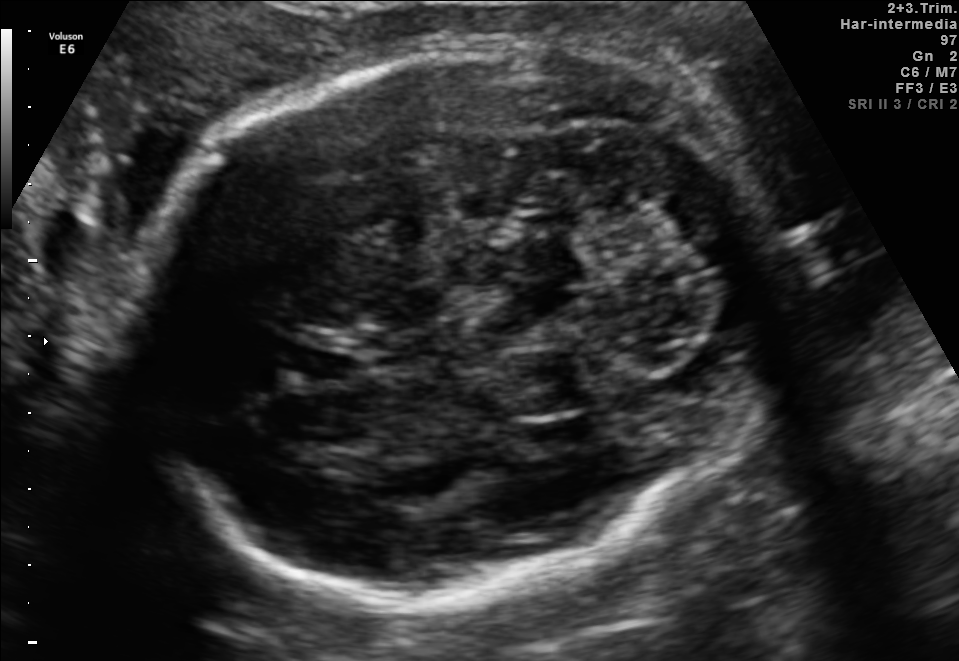
Fetal brain, trans-cerebellum plane. Give [x1,y1,x2,y2] bounding boxes for each visible structure among: fetal head, CSP, LV.

Head: [131,42,780,585]
CSP: [285,337,367,389]